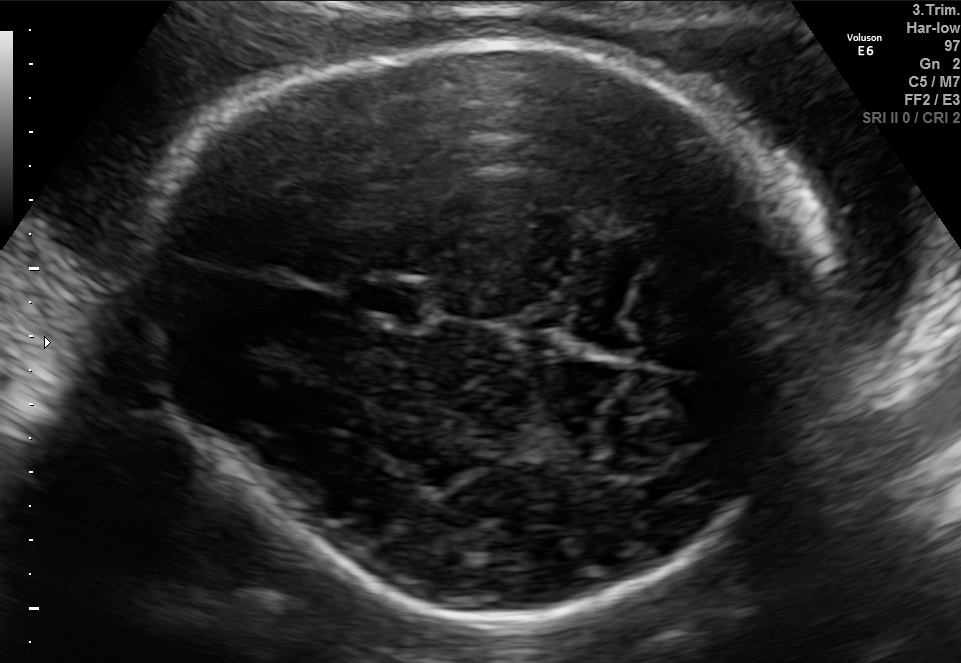
In this fetal brain, trans-thalamic plane, give bounding boxes for the head outline, cavum septum pellucidum (CSP), and lateral ventricle (LV), where visible.

Head: [134,33,827,628]
CSP: [354,277,427,328]